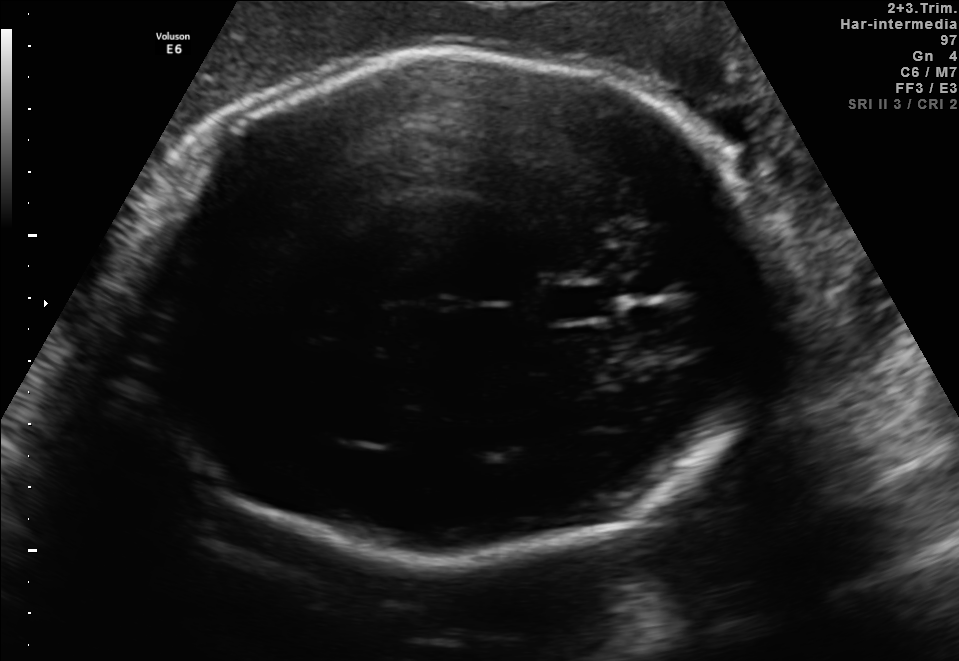
Fetal brain, trans-thalamic plane. Give [x1,y1,x2,y2] bounding boxes for each visible structure among: fetal head, CSP, LV.

Head: [122,52,773,555]
CSP: [544,281,613,323]